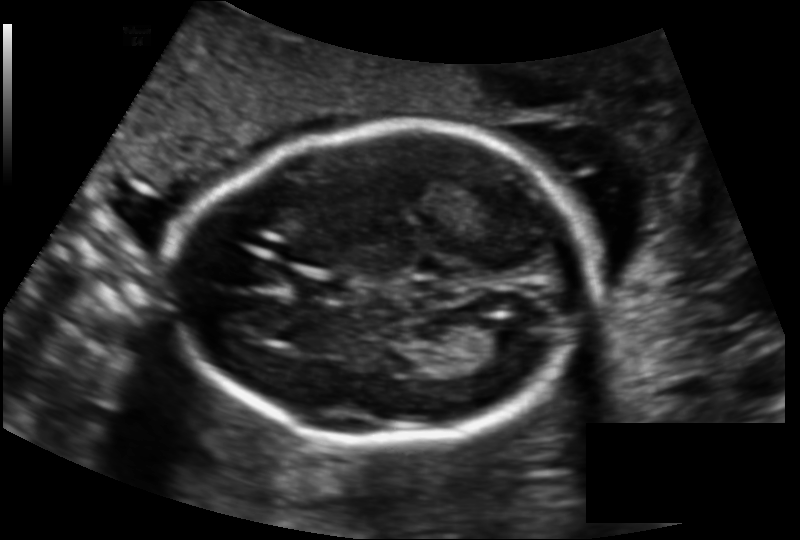
In this fetal head ultrasound, give the bounding box of the lateral ventricle. Image width: 109.7 mm.

[469,315,532,364]